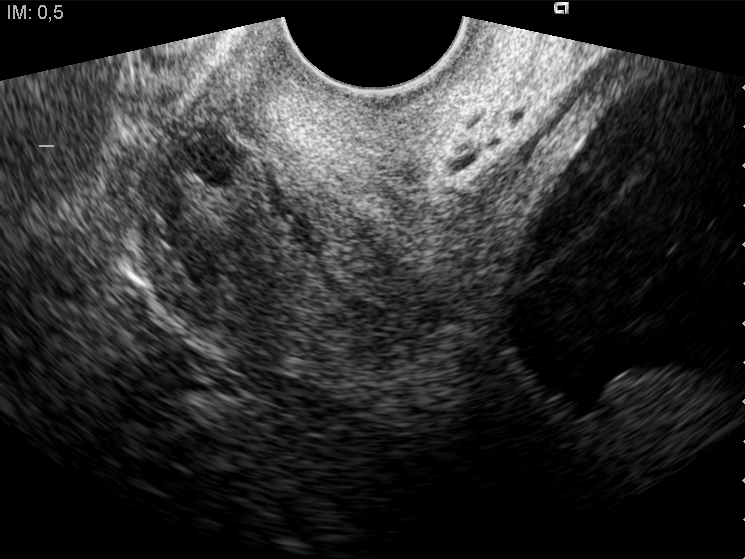
Which standard ultrasound plane is shown: fetal abdomen, fetal brain, fetal femur, fetal thorax, maternal cervix, or other? If it's fetal brain and one of the three standard brain planes (trans-thalamic, trans-cerebellum, trans-ventricular), name which.

Maternal cervix